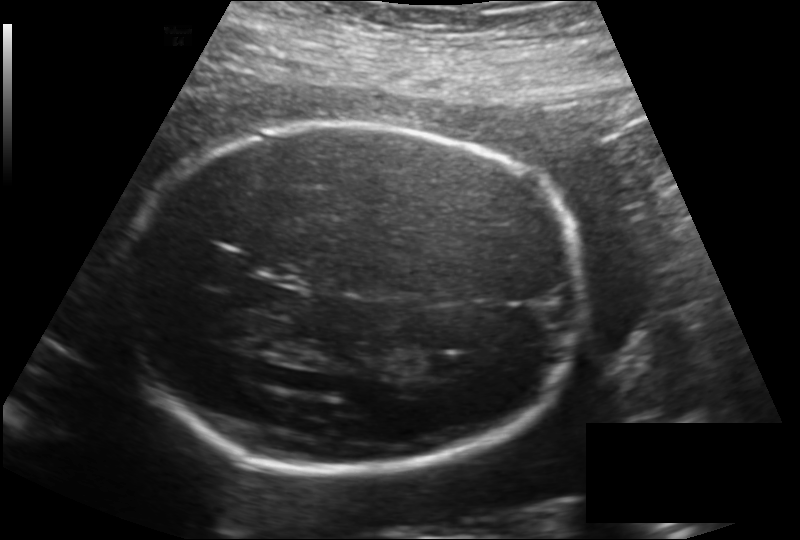
Fetal head ultrasound. Image width: 149.9 mm. Locate the lateral ventricle.

Lateral ventricle: [426,353,472,379]